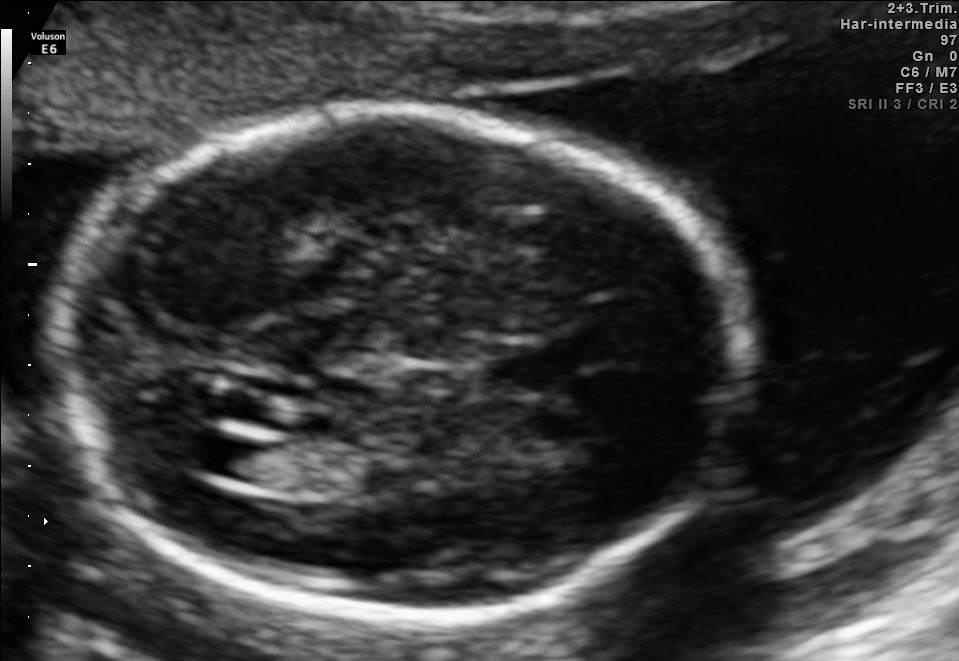
In this fetal brain, trans-ventricular plane, give the bounding box of the lateral ventricle.

[197,429,272,485]